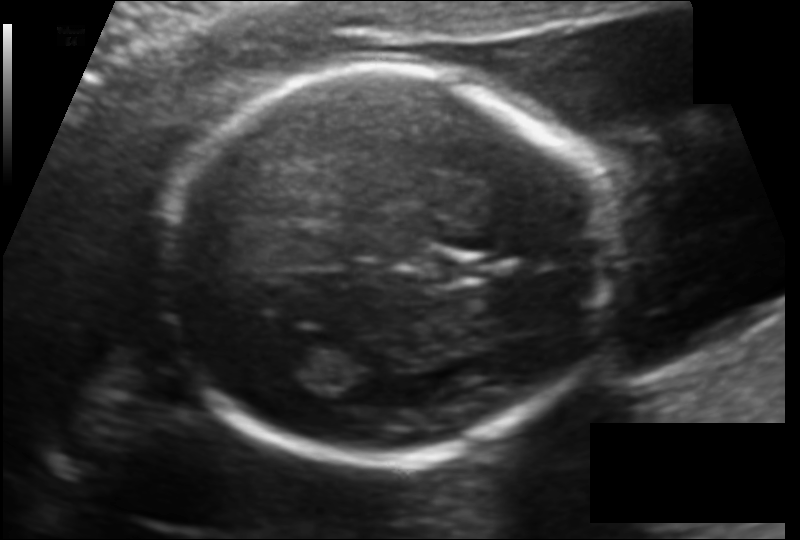
Fetal head ultrasound. Image width: 98.0 mm. Locate the fetal head.

Head: [156,69,606,462]